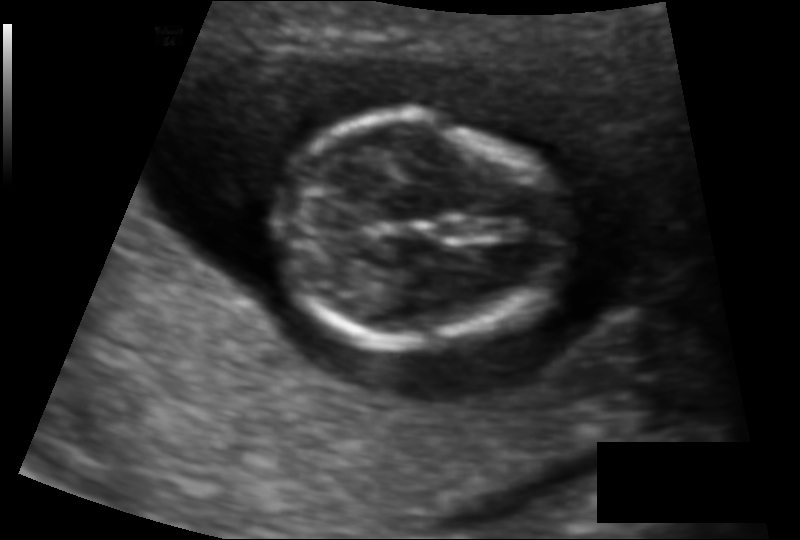
In this fetal head ultrasound, give bounding boxes for the head outline, cavum septum pellucidum (CSP), and lateral ventricle (LV), where visible. Image width: 76.6 mm.

Head: [275,119,563,344]